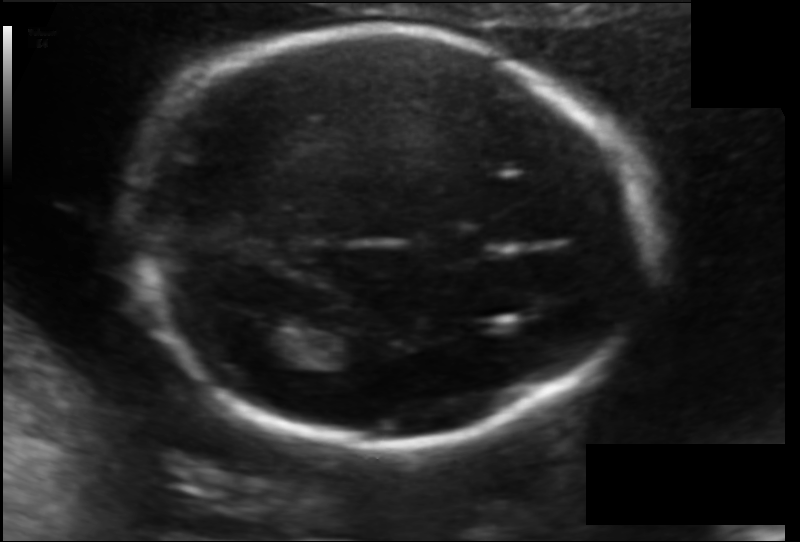
Fetal head ultrasound. Image width: 91.4 mm. Locate the cavum septum pellucidum.

CSP: [421,228,482,261]